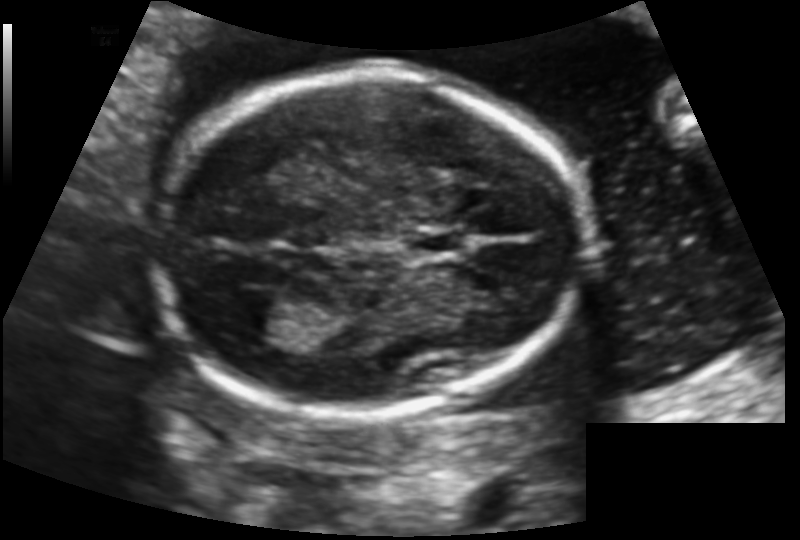
Fetal head ultrasound. Image width: 103.6 mm. Locate the lateral ventricle.

Lateral ventricle: [232,294,301,341]